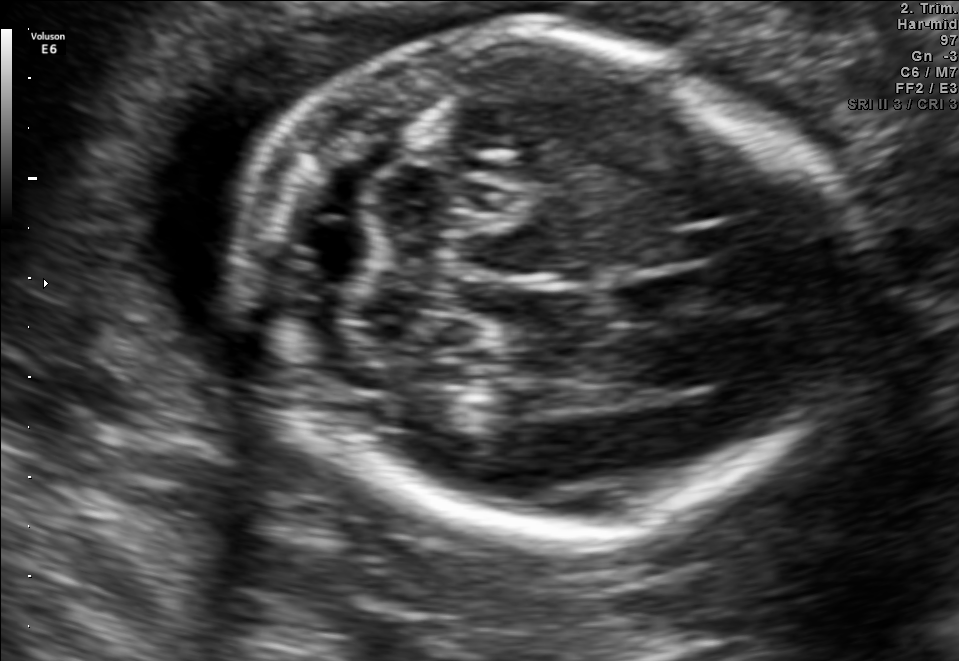
Classify this ultrasound image as one of these — fetal abdomen, fetal brain, fetal femur, fetal thorax, maternal cervix, or other. If it's fetal brain and one of the three standard brain planes (trans-thalamic, trans-cerebellum, trans-ventricular), name which.

Fetal brain (trans-cerebellum plane)